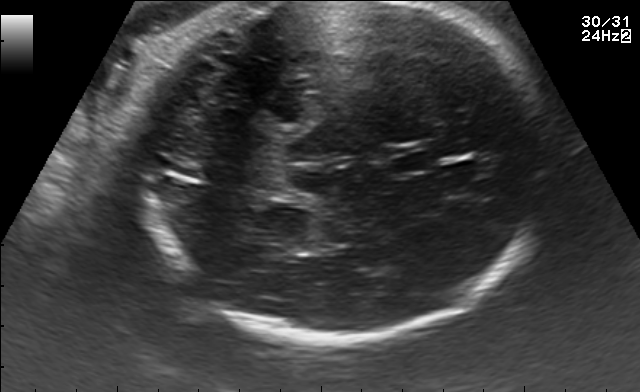
Fetal brain, trans-thalamic plane. Locate the cavum septum pellucidum.

CSP: [391,150,439,175]